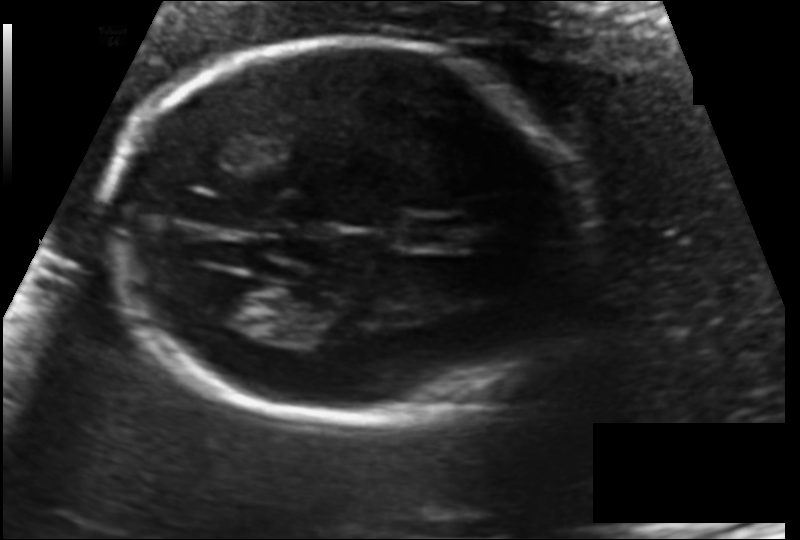
Fetal head ultrasound. Image width: 97.9 mm. Locate the fetal head and, if visible, the cavum septum pellucidum (CSP) and lateral ventricle (LV). Give bounding boxes as [x1,y1,x2,y2].

Head: [109,39,577,421]
CSP: [408,218,469,248]
Lateral ventricle: [195,270,282,335]